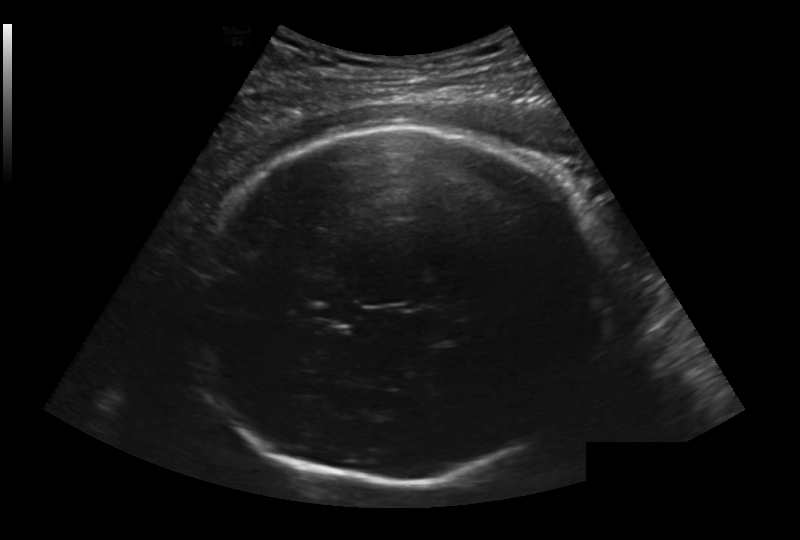
Measure the fetal head circumference shown in this ultrasound image. Image width: 188.7 mm.

Head circumference: 289.2 mm.